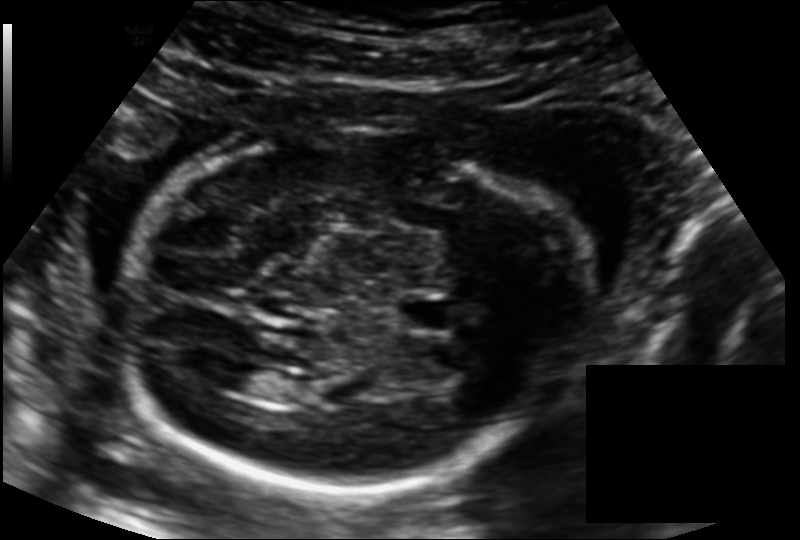
Estimate the fetal head circumference from this 2D ultrasound.

Head circumference: 186.9 mm (image width 111.3 mm).